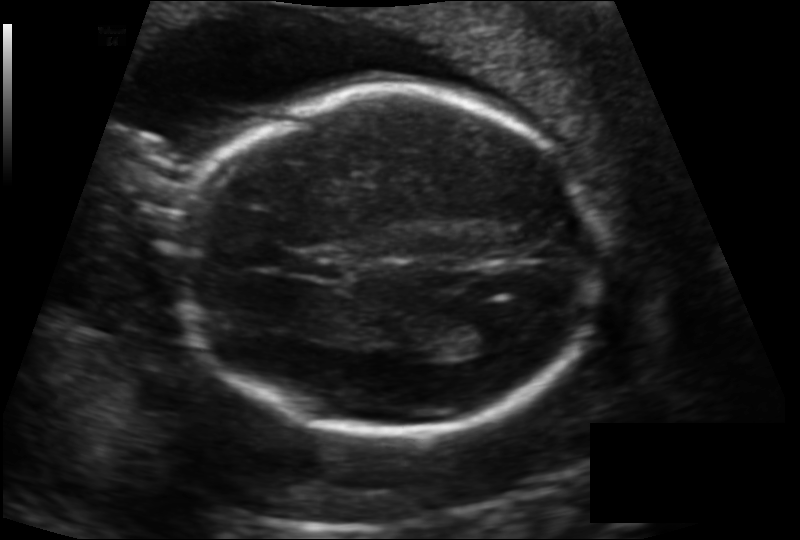
Fetal head ultrasound. Image width: 113.2 mm. Locate the lateral ventricle.

Lateral ventricle: [446,303,514,358]